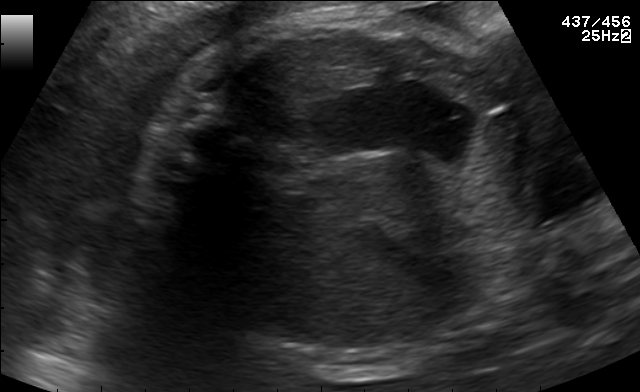
Identify the standard plane in this ultrasound image: fetal abdomen, fetal brain, fetal femur, fetal thorax, maternal cervix, or other. If it's fetal brain and one of the three standard brain planes (trans-thalamic, trans-cerebellum, trans-ventricular), name which.

Fetal abdomen